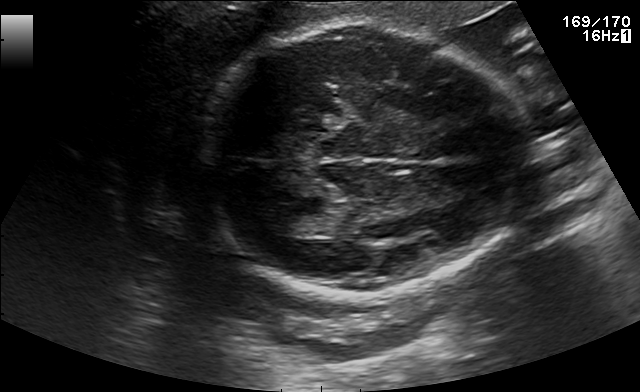
Fetal brain, trans-thalamic plane. Give [x1,y1,x2,y2] bounding boxes for each visible structure among: fetal head, CSP, LV.

Head: [196,23,530,297]